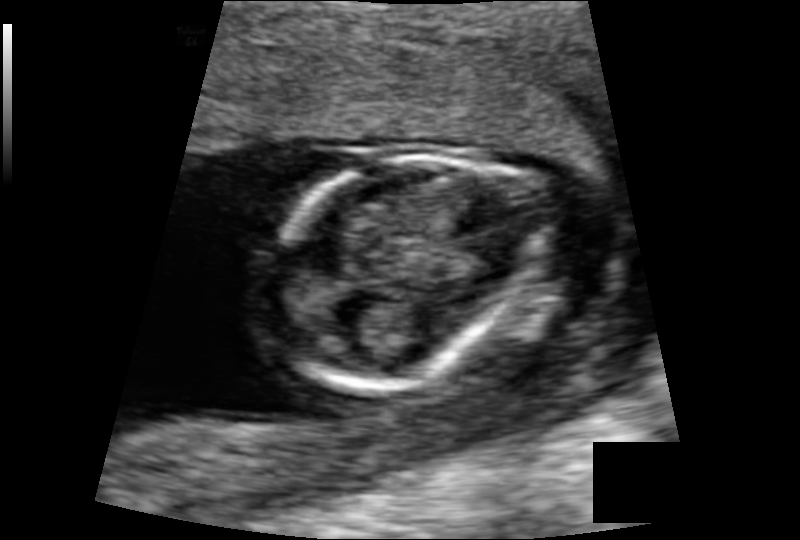
In this fetal head ultrasound, give the bounding box of the fetal head. Image width: 82.7 mm.

[267,156,533,390]